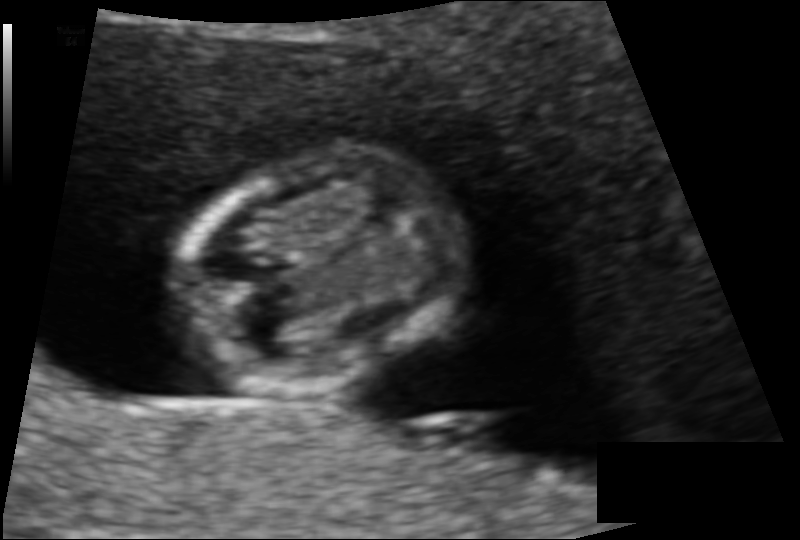
Fetal head ultrasound. Image width: 68.5 mm. Where is the fetal head?

Head bounding box: [172,151,468,399]